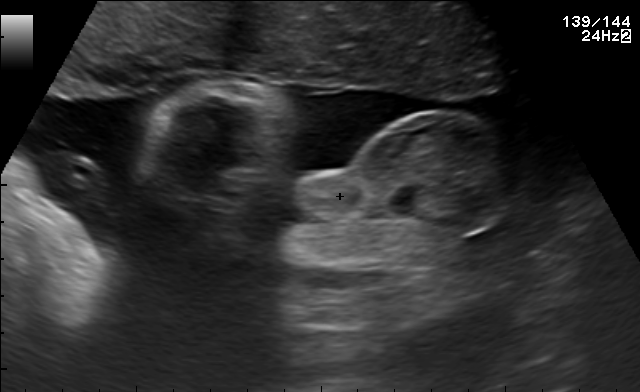
This is a 2D ultrasound frame. Does it show fetal abdomen, fetal brain, fetal femur, fetal thorax, maternal cervix, or other? If it's fetal brain and one of the three standard brain planes (trans-thalamic, trans-cerebellum, trans-ventricular), name which.

Other